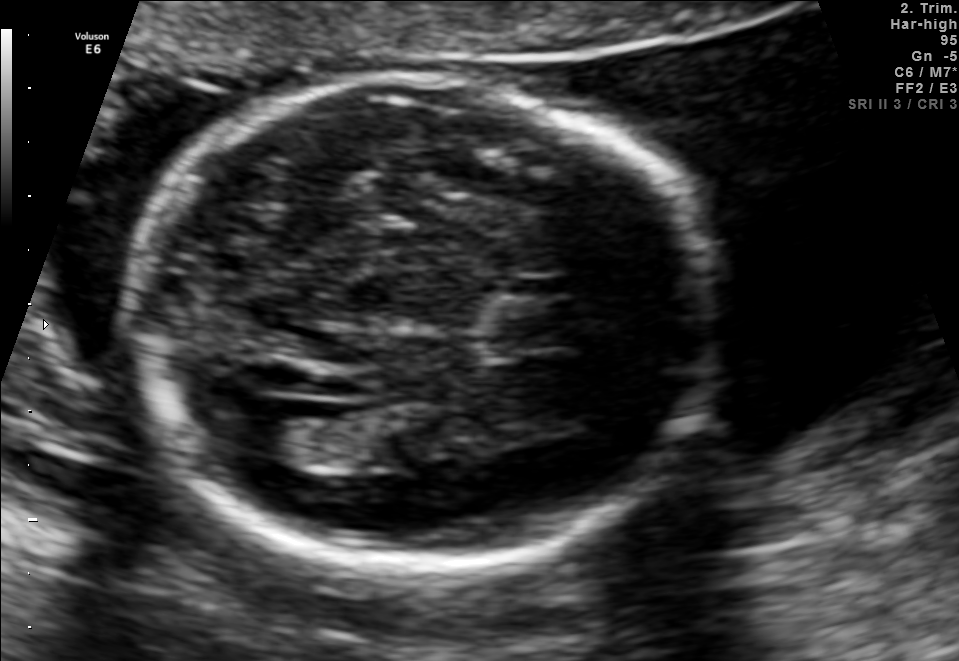
Fetal brain, trans-ventricular plane. Locate the lateral ventricle.

Lateral ventricle: [216,388,327,463]